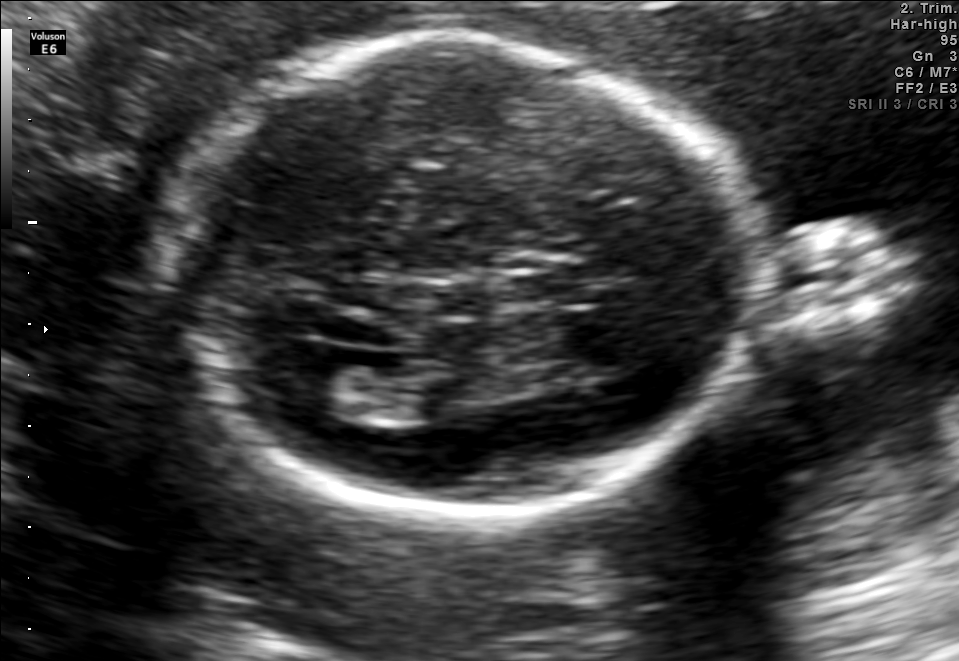
Fetal brain, trans-ventricular plane. Give [x1,y1,x2,y2] bounding boxes for each visible structure among: fetal head, CSP, LV.

Head: [154,32,769,521]
CSP: [509,261,590,305]
Lateral ventricle: [256,341,362,417]